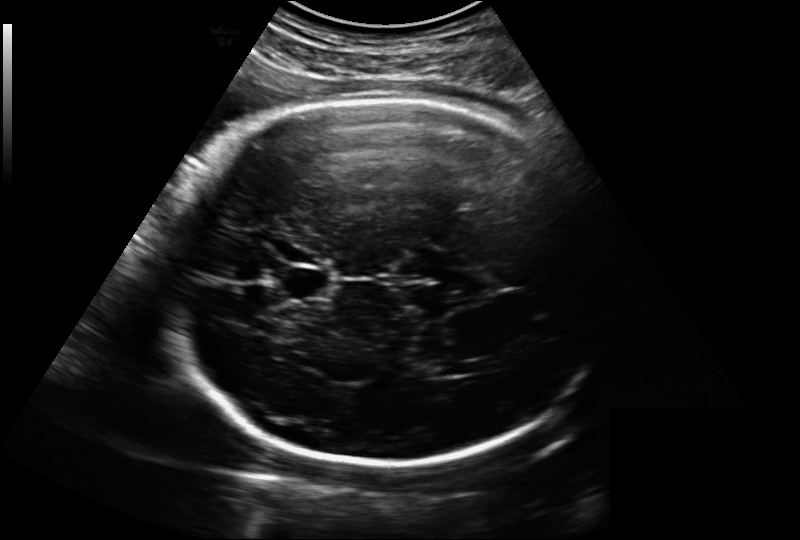
Fetal head ultrasound. Image width: 176.5 mm. Where is the fetal head?

Head bounding box: [156,97,614,464]